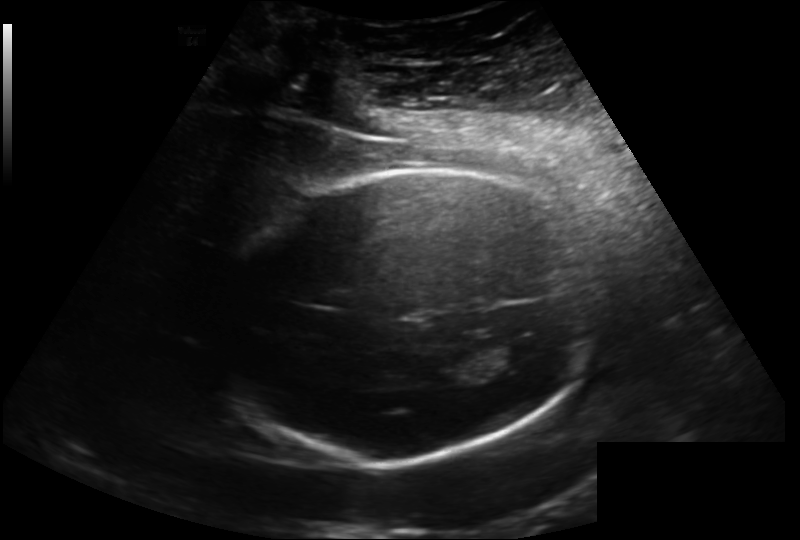
Estimate the fetal head circumference from this 2D ultrasound.

Head circumference: 220.9 mm (image width 161.6 mm).